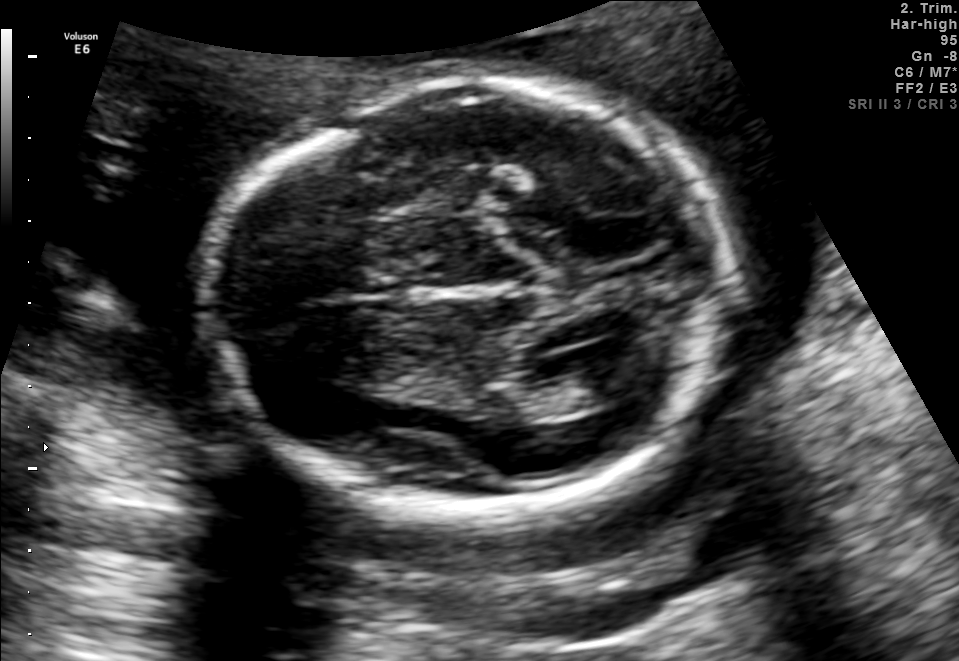
Identify the standard plane in this ultrasound image: fetal abdomen, fetal brain, fetal femur, fetal thorax, maternal cervix, or other. If it's fetal brain and one of the three standard brain planes (trans-thalamic, trans-cerebellum, trans-ventricular), name which.

Fetal brain (trans-ventricular plane)